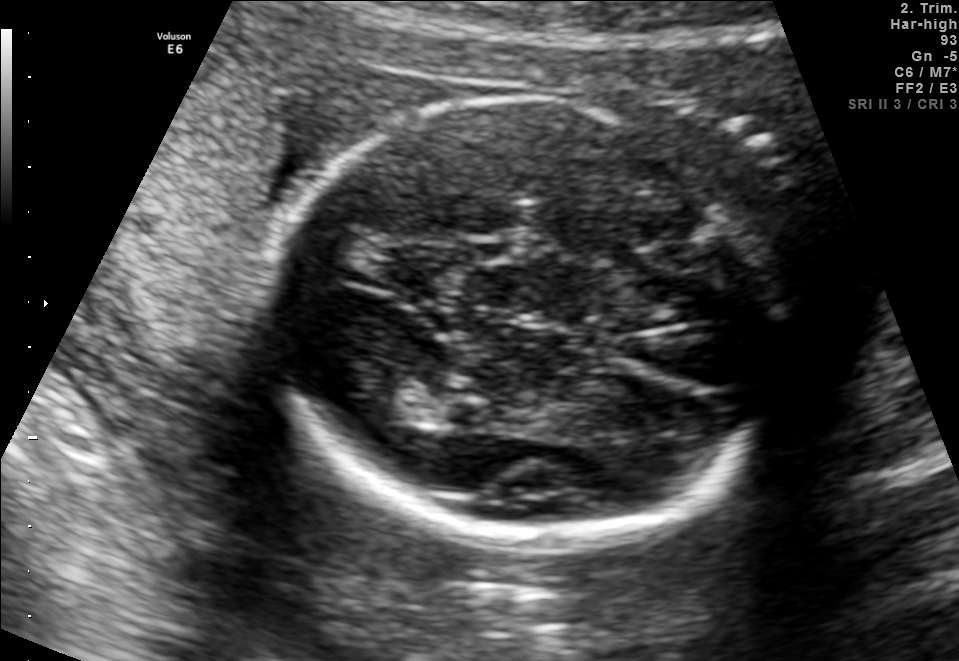
Fetal brain, trans-thalamic plane. Locate the fetal head and, if visible, the cavum septum pellucidum (CSP) and lateral ventricle (LV). Give bounding boxes as [x1,y1,x2,y2].

Head: [259,97,802,540]
Lateral ventricle: [357,376,452,431]